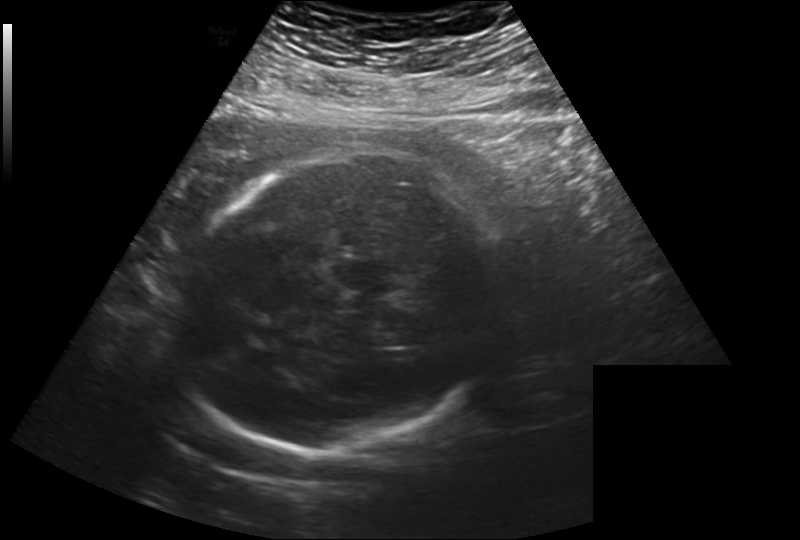
From this fetal ultrasound, estimate the head circumference (image width 208.0 mm).

Head circumference: 271.0 mm.